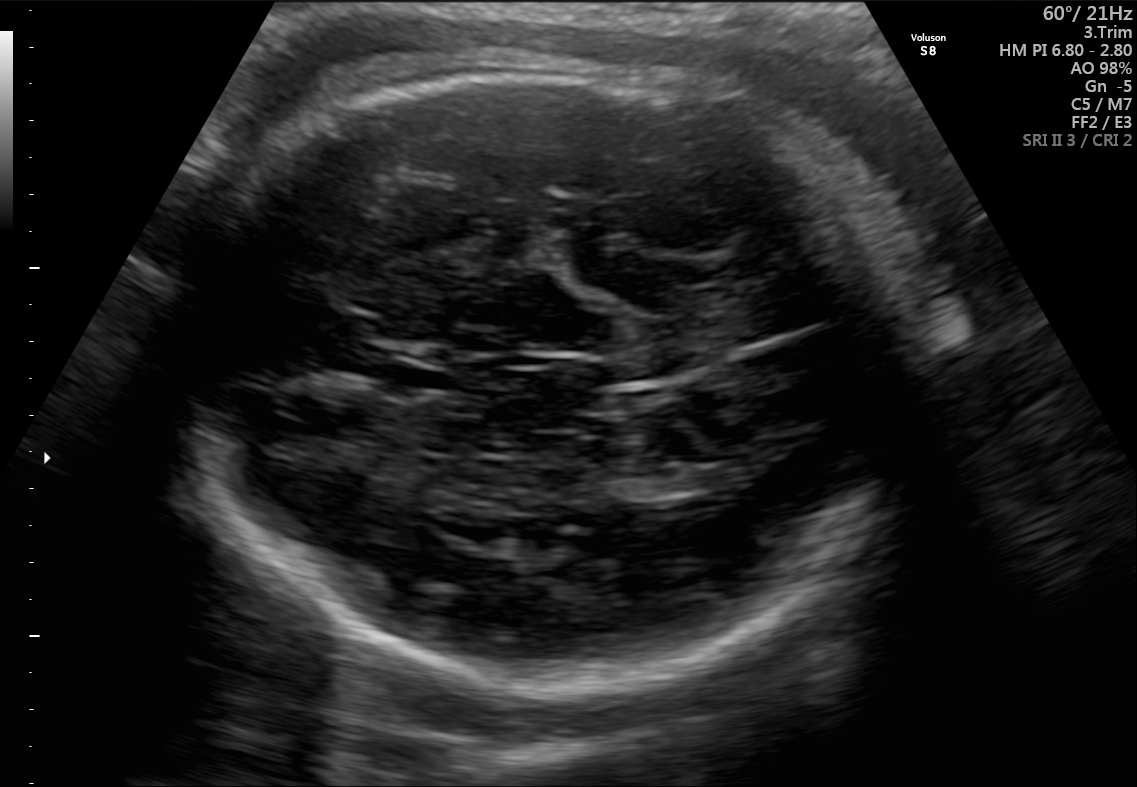
In this fetal brain, trans-thalamic plane, give the bounding box of the cavum septum pellucidum.

[380,355,457,396]